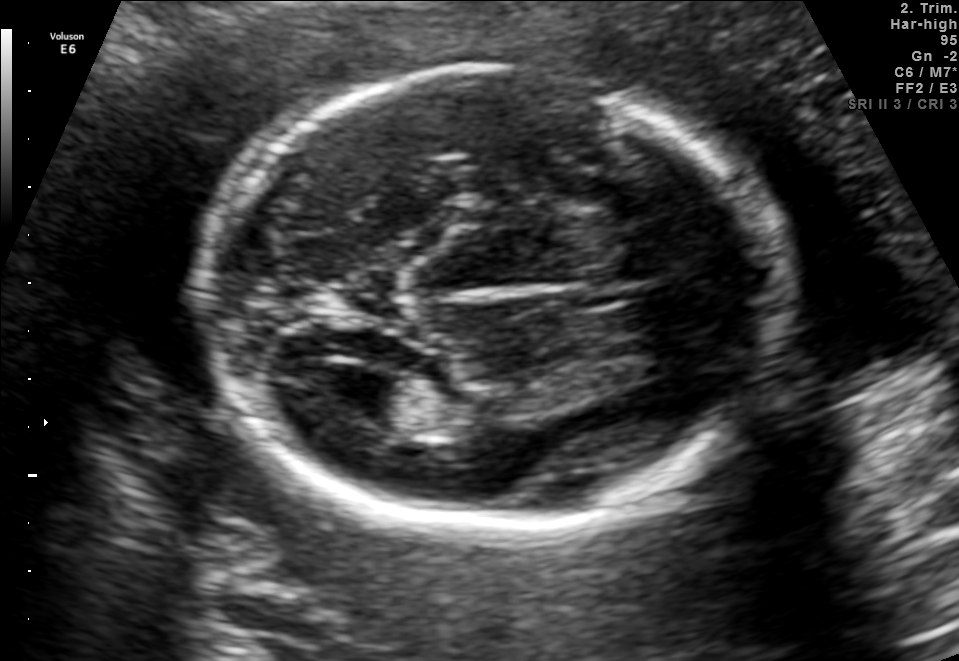
In this fetal brain, trans-ventricular plane, give the bounding box of the fetal head.

[186,61,807,532]